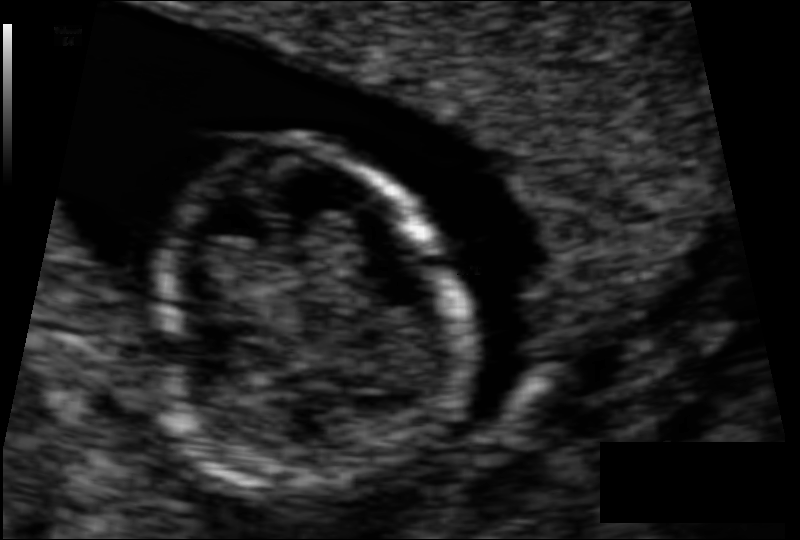
Fetal head ultrasound. Image width: 49.5 mm. Where is the fetal head?

Head bounding box: [147,138,458,485]